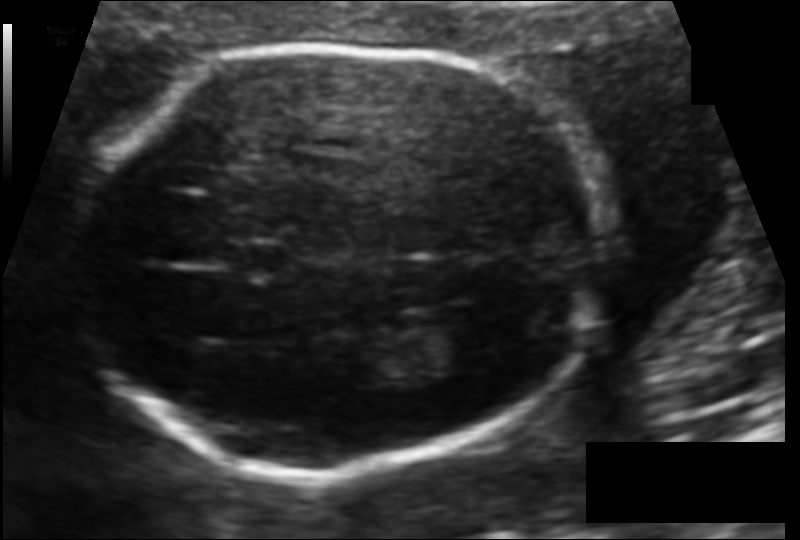
Measure the fetal head circumference shown in this ultrasound image. Image width: 86.3 mm.

Head circumference: 168.5 mm.